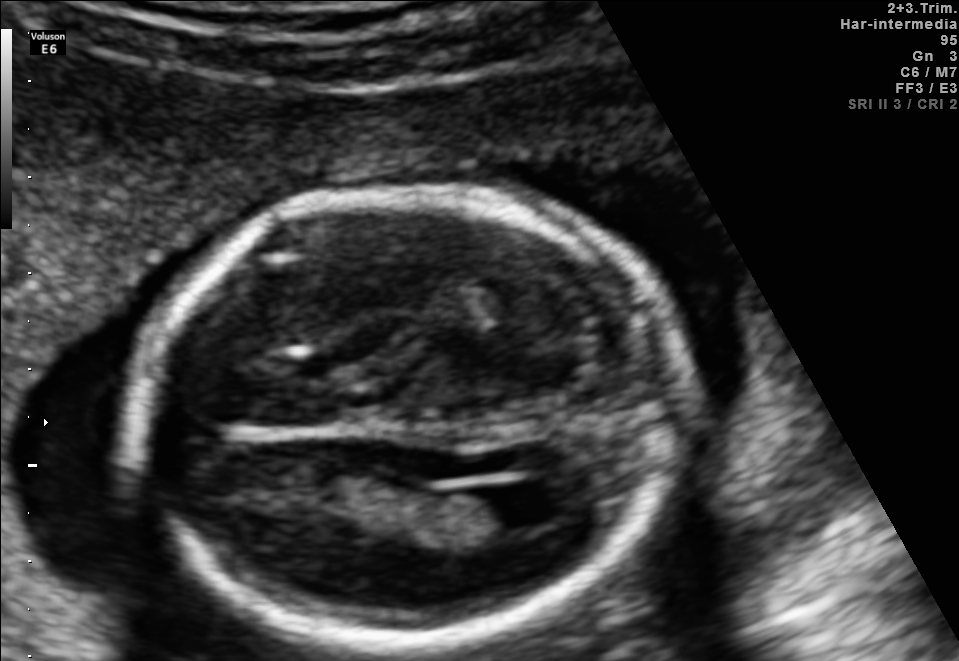
In this fetal brain, trans-ventricular plane, give the bounding box of the lateral ventricle.

[466,474,566,539]